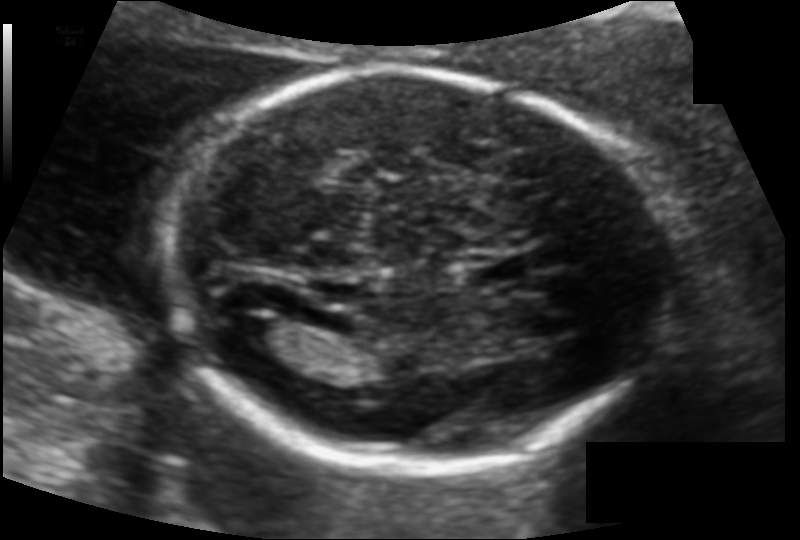
In this fetal head ultrasound, give the bounding box of the lateral ventricle. Image width: 91.9 mm.

[227,314,285,350]